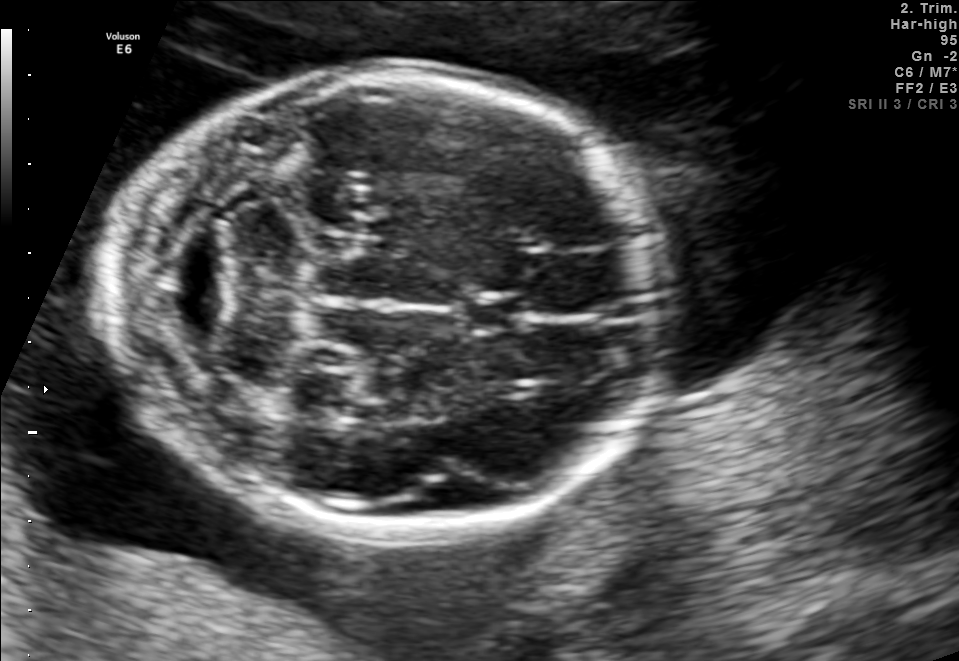
Fetal brain, trans-cerebellum plane. Locate the fetal head and, if visible, the cavum septum pellucidum (CSP) and lateral ventricle (LV). Give bounding boxes as [x1,y1,x2,y2].

Head: [111,72,668,531]
CSP: [464,292,534,334]